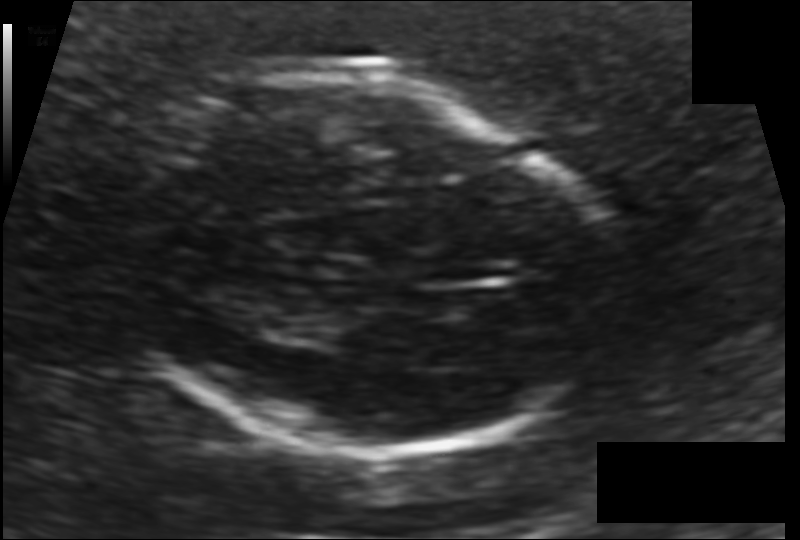
In this fetal head ultrasound, give the bounding box of the fetal head. Image width: 105.5 mm.

[113,78,608,452]